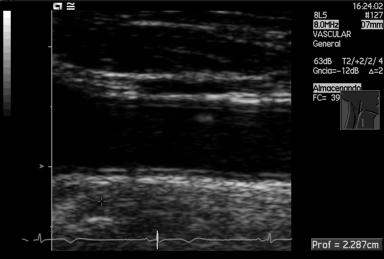
Which standard ultrasound plane is shown: fetal abdomen, fetal brain, fetal femur, fetal thorax, maternal cervix, or other? If it's fetal brain and one of the three standard brain planes (trans-thalamic, trans-cerebellum, trans-ventricular), name which.

Other